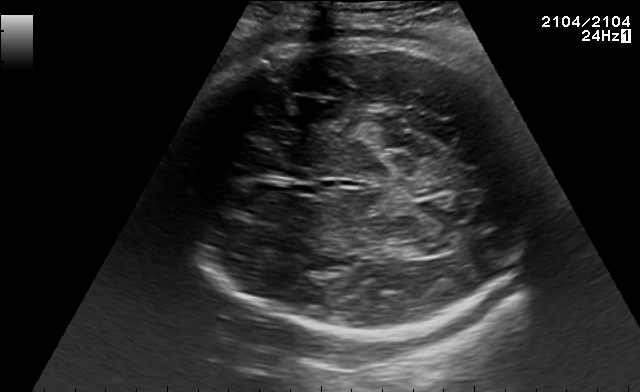
Fetal brain, trans-thalamic plane. Locate the fetal head.

Head: [168,40,538,335]